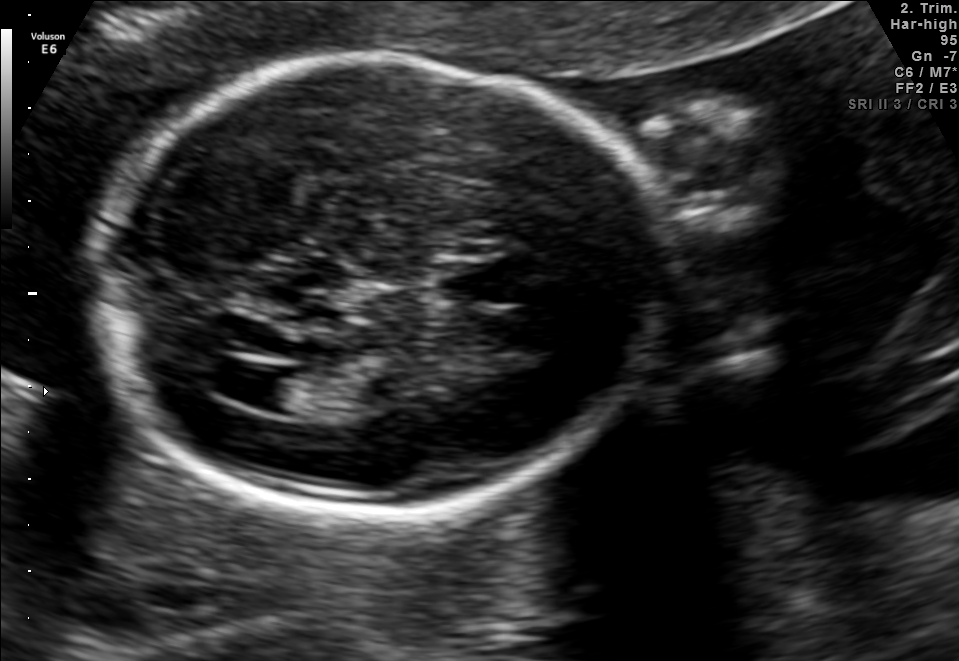
Fetal brain, trans-ventricular plane. Locate the lateral ventricle.

Lateral ventricle: [210,356,303,417]